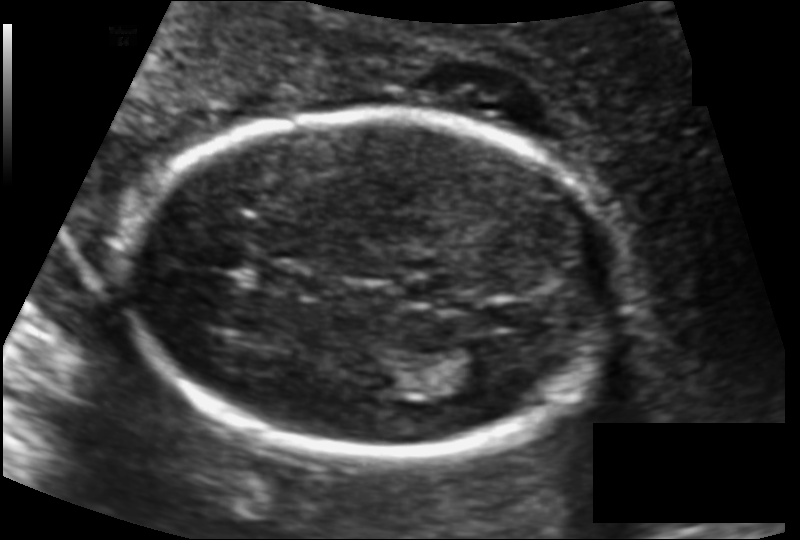
Fetal head ultrasound. Image width: 93.7 mm. Give [x1,y1,x2,y2] bounding boxes for each visible structure among: fetal head, CSP, LV.

Head: [130,110,613,456]
CSP: [251,259,319,303]
Lateral ventricle: [437,339,510,393]